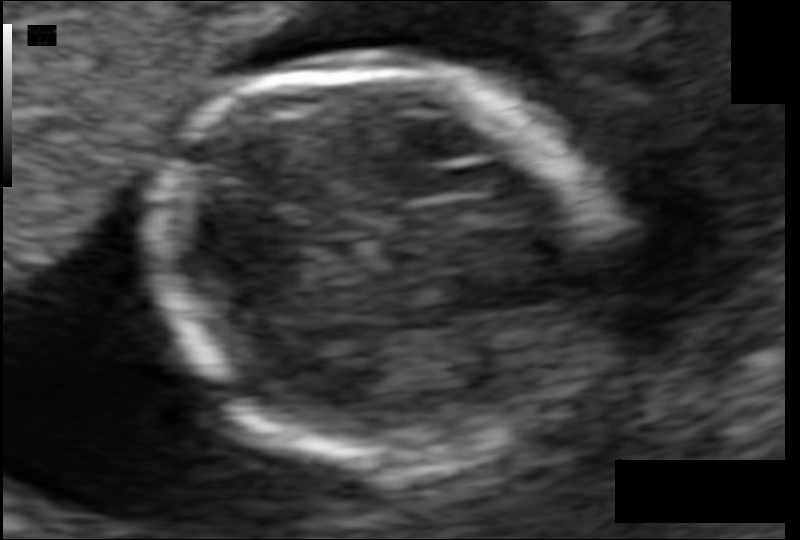
Fetal head ultrasound. Image width: 58.1 mm. Locate the fetal head.

Head: [152,66,606,451]